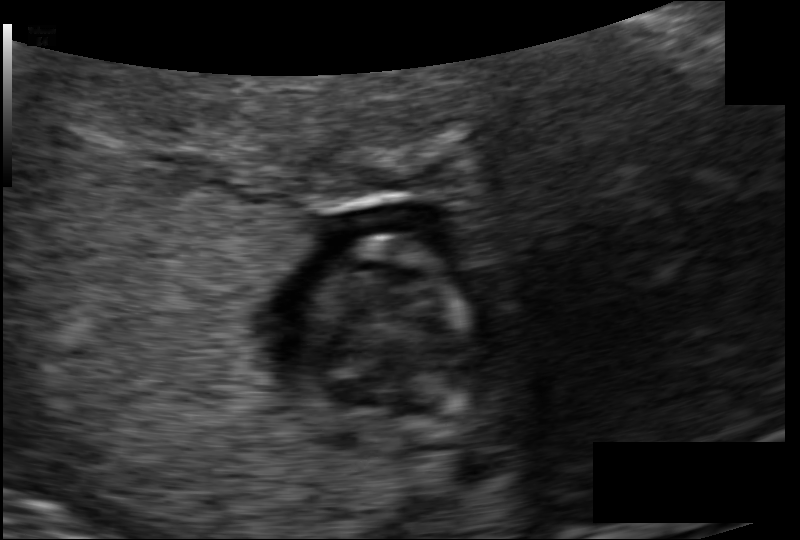
In this fetal head ultrasound, give the bounding box of the fetal head. Image width: 78.7 mm.

[306,237,467,432]